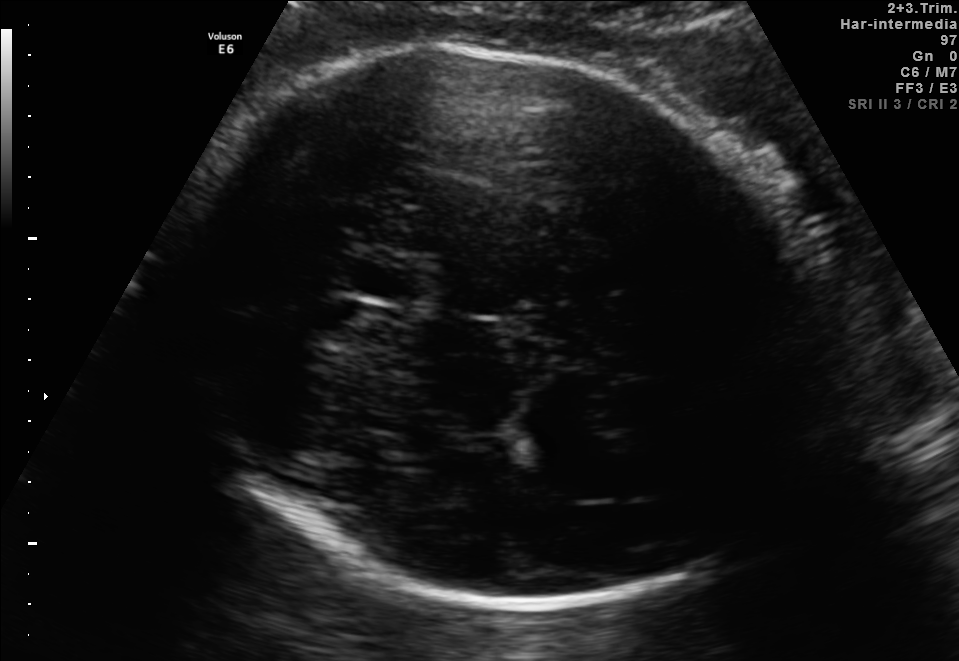
Fetal brain, trans-thalamic plane. Locate the fetal head.

Head: [179,46,818,609]